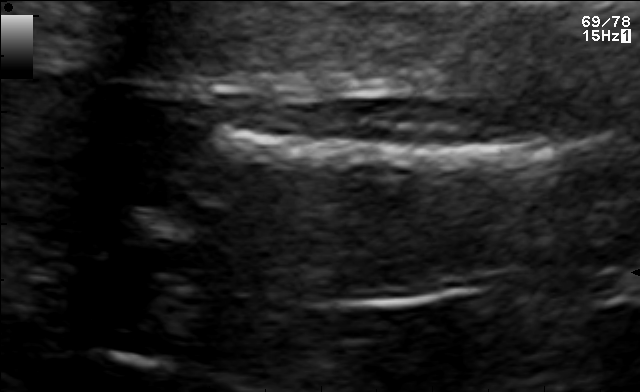
Which standard ultrasound plane is shown: fetal abdomen, fetal brain, fetal femur, fetal thorax, maternal cervix, or other? If it's fetal brain and one of the three standard brain planes (trans-thalamic, trans-cerebellum, trans-ventricular), name which.

Fetal femur